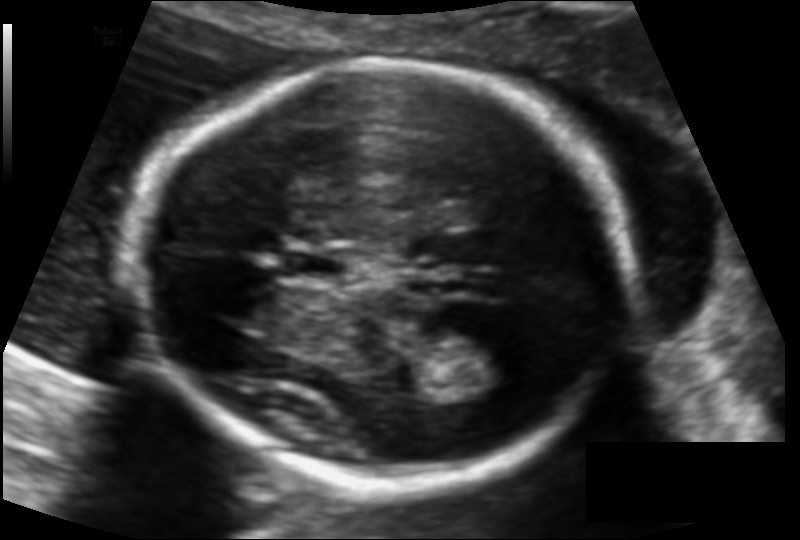
Fetal head ultrasound. Image width: 90.8 mm. Locate the fetal head.

Head: [141,60,631,482]